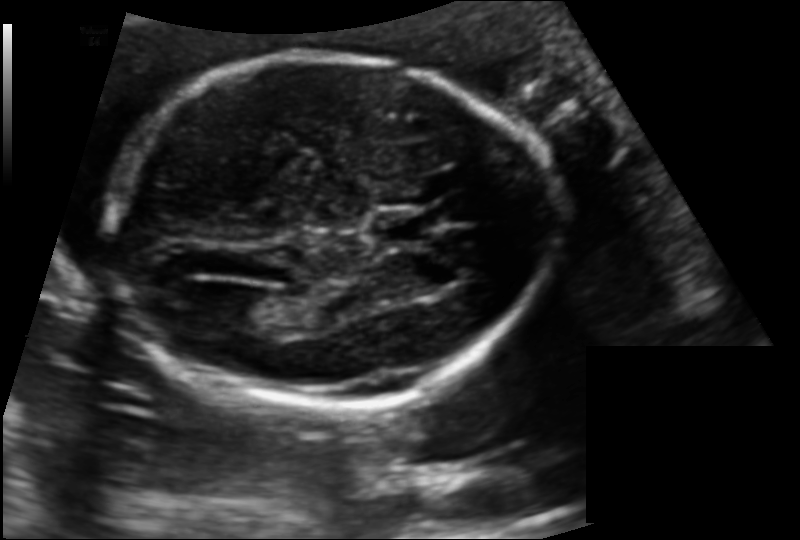
From this fetal ultrasound, estimate the head circumference (image width 105.8 mm).

Head circumference: 171.7 mm.